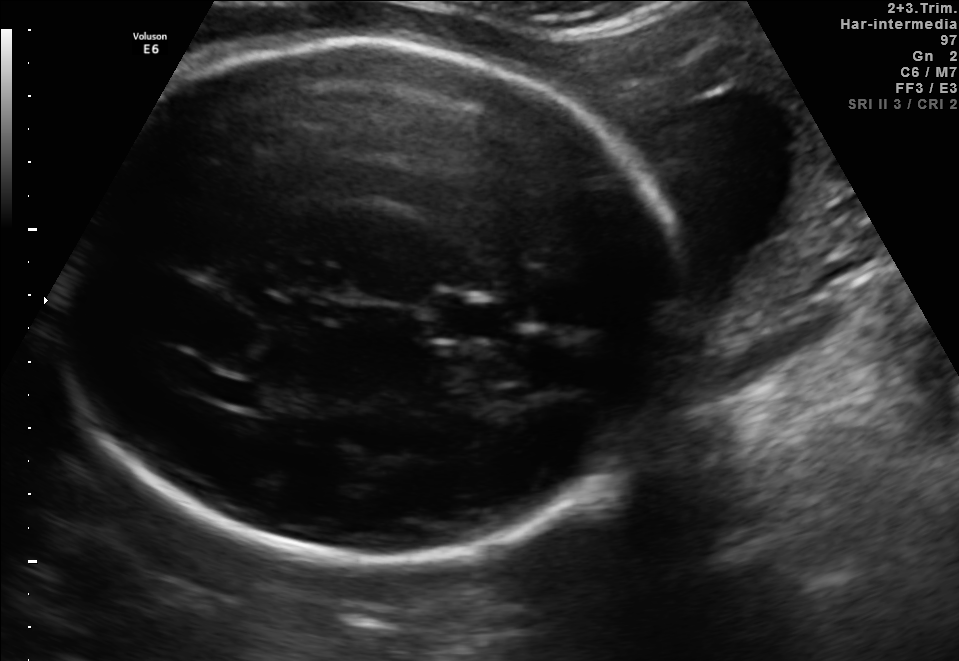
Fetal brain, trans-thalamic plane. Locate the lateral ventricle.

Lateral ventricle: [210,374,264,410]